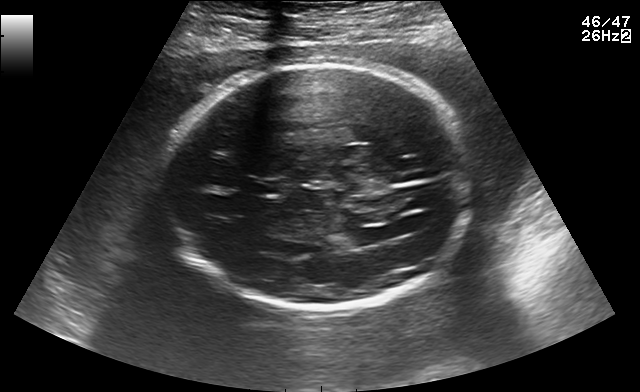
This is a 2D ultrasound frame. Does it show fetal abdomen, fetal brain, fetal femur, fetal thorax, maternal cervix, or other? If it's fetal brain and one of the three standard brain planes (trans-thalamic, trans-cerebellum, trans-ventricular), name which.

Fetal brain (trans-ventricular plane)